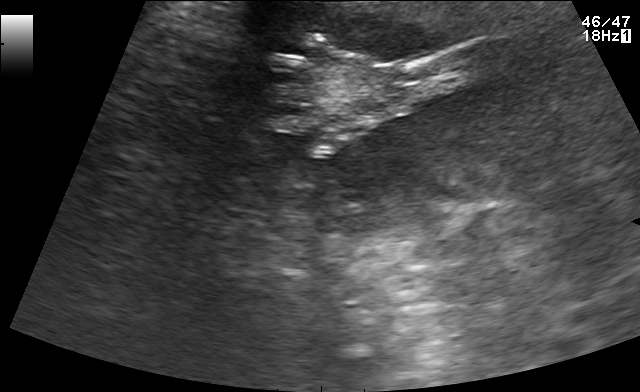
Identify the standard plane in this ultrasound image: fetal abdomen, fetal brain, fetal femur, fetal thorax, maternal cervix, or other. If it's fetal brain and one of the three standard brain planes (trans-thalamic, trans-cerebellum, trans-ventricular), name which.

Other